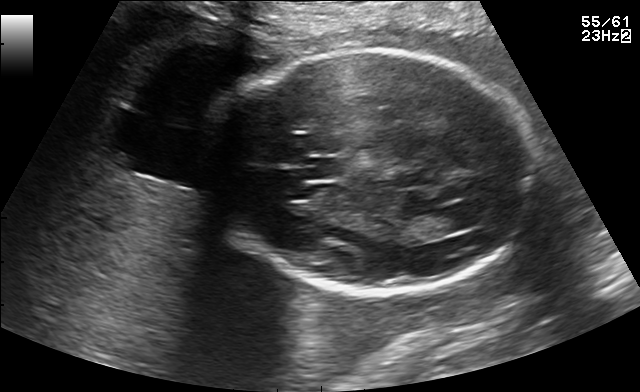
In this fetal brain, trans-thalamic plane, give the bounding box of the fetal head.

[209,49,538,290]